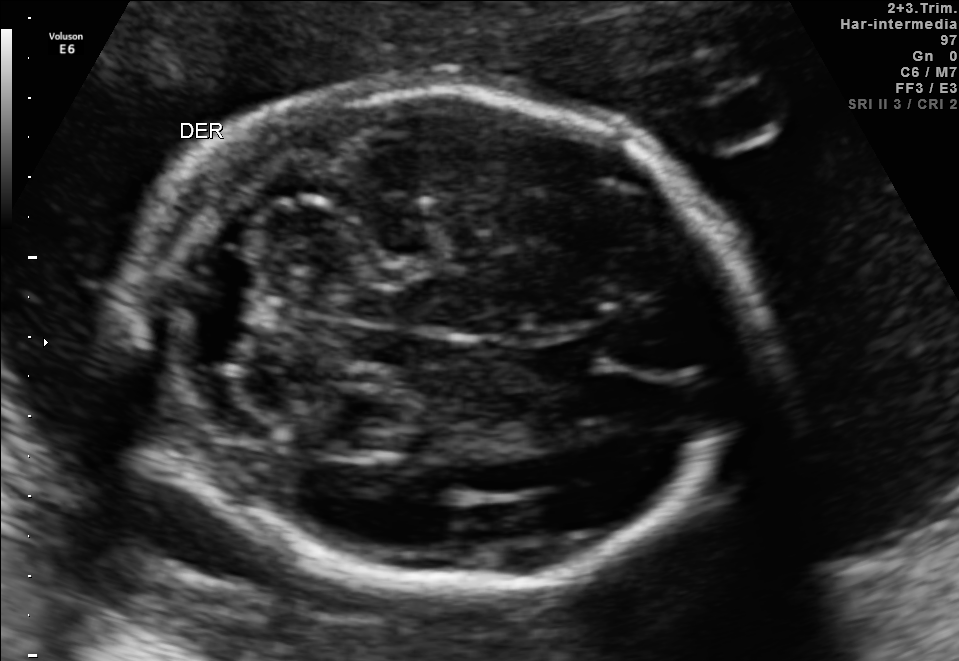
Fetal brain, trans-cerebellum plane. Where is the fetal head?

Head bounding box: [128,91,757,586]